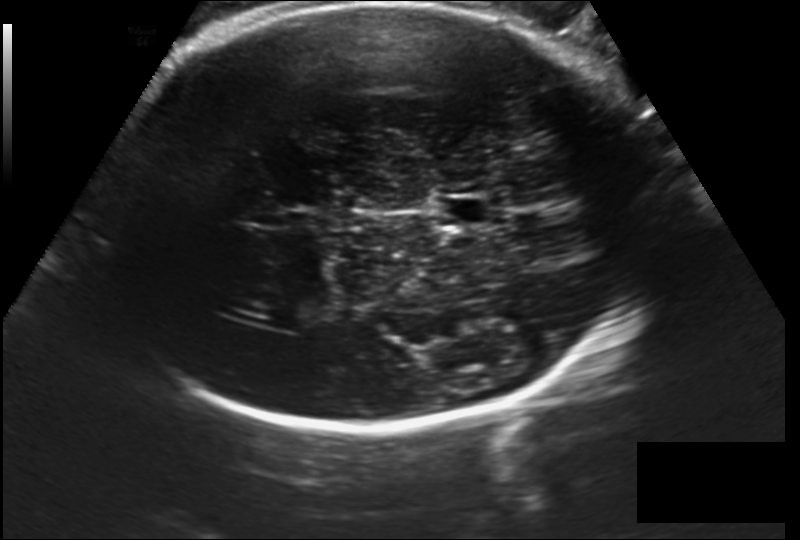
Fetal head ultrasound. Image width: 162.0 mm. Where is the fetal head?

Head bounding box: [106,2,661,428]